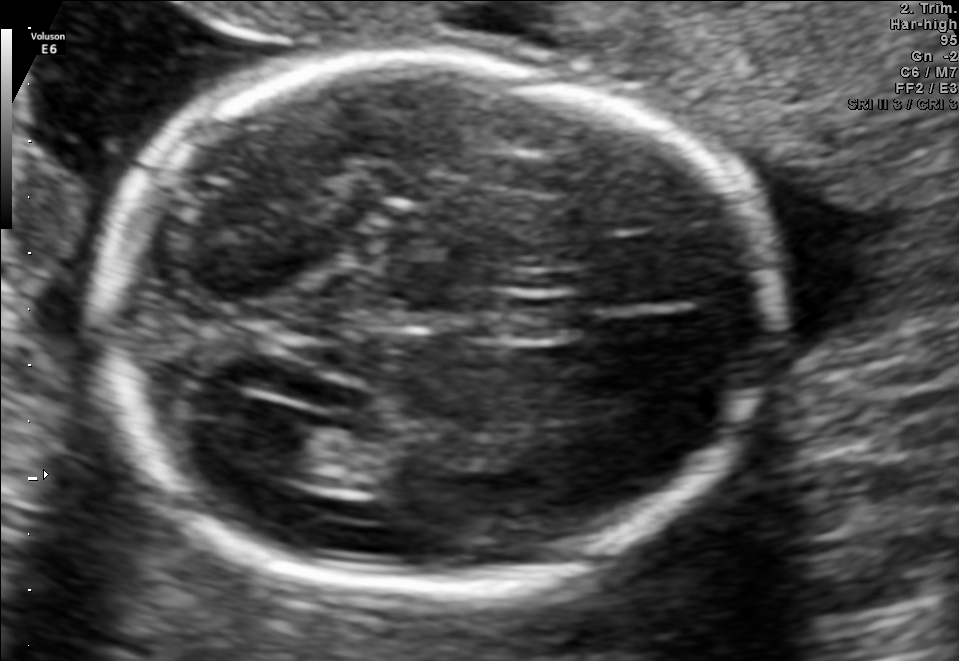
Fetal brain, trans-ventricular plane. Give [x1,y1,x2,y2] bounding boxes for each visible structure among: fetal head, CSP, LV.

Head: [80,41,797,612]
CSP: [466,296,593,341]
Lateral ventricle: [207,388,324,482]